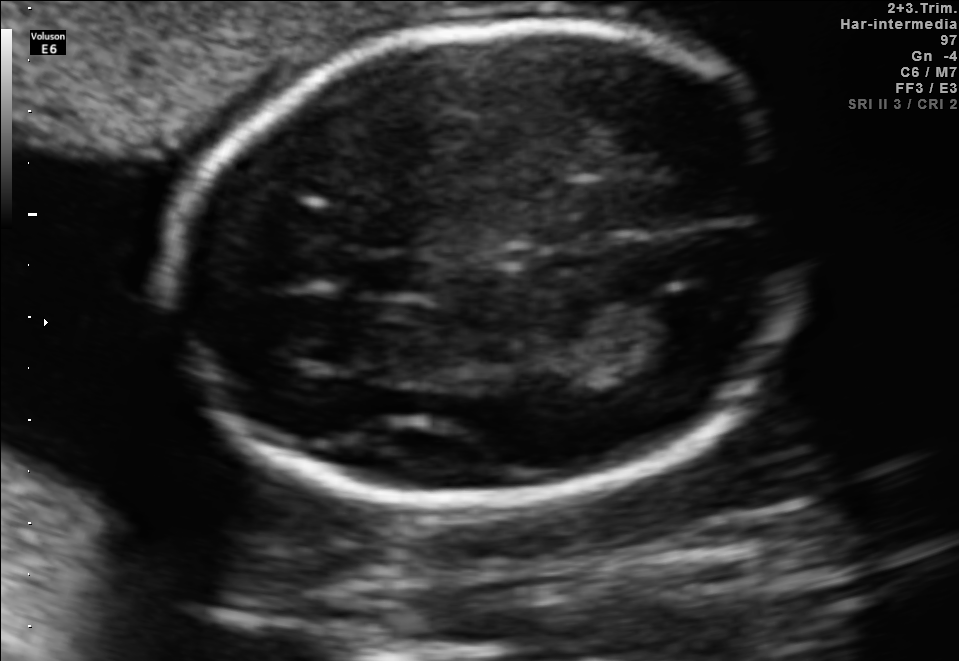
Fetal brain, trans-thalamic plane. Where is the lateral ventricle?

Lateral ventricle bounding box: [580,287,716,370]